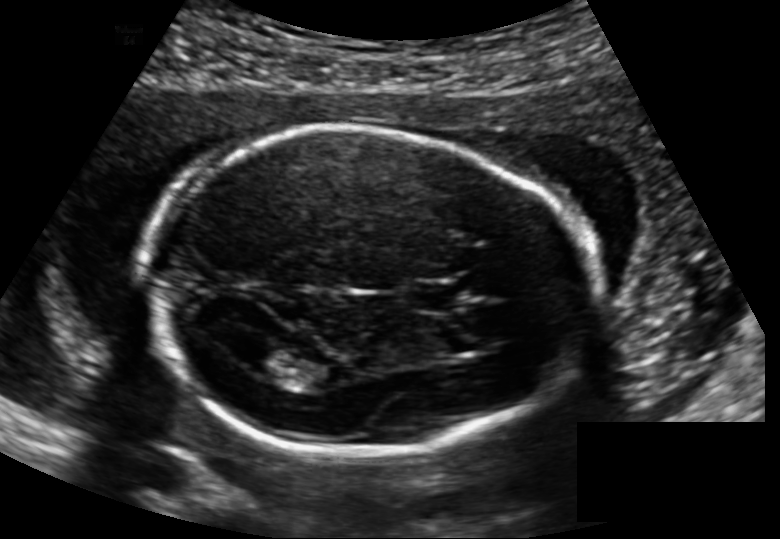
Measure the fetal head circumference shown in this ultrasound image. Image width: 115.4 mm.

Head circumference: 185.6 mm.